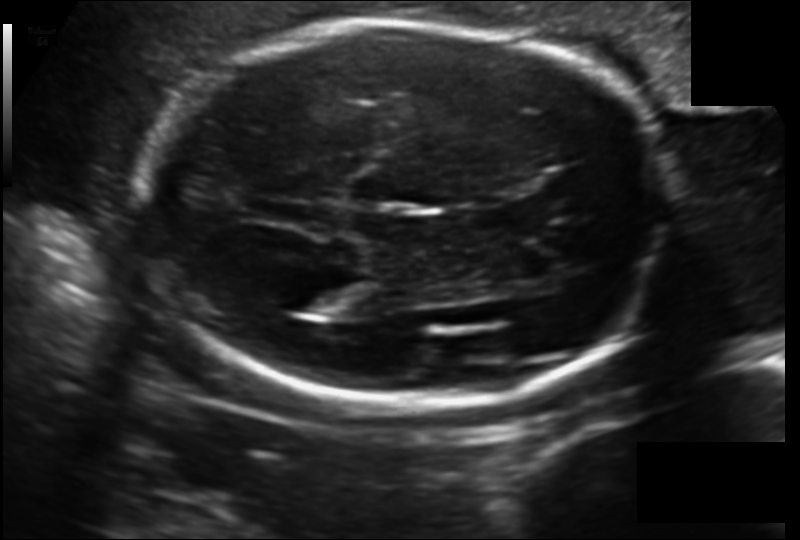
Fetal head ultrasound. Image width: 121.4 mm. Locate the fetal head and, if visible, the cavum septum pellucidum (CSP) and lateral ventricle (LV). Give bounding boxes as [x1,y1,x2,y2].

Head: [143,19,669,407]
Lateral ventricle: [280,272,358,316]